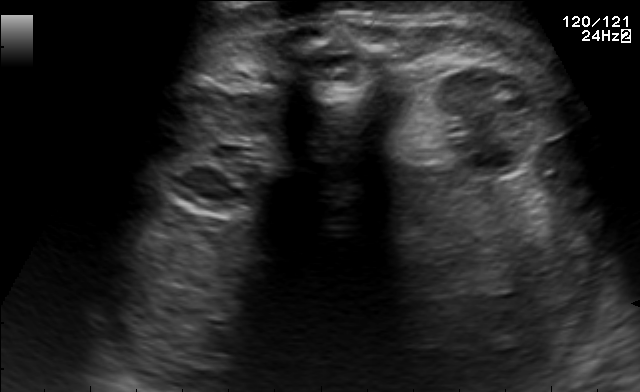
Classify this ultrasound image as one of these — fetal abdomen, fetal brain, fetal femur, fetal thorax, maternal cervix, or other. If it's fetal brain and one of the three standard brain planes (trans-thalamic, trans-cerebellum, trans-ventricular), name which.

Other